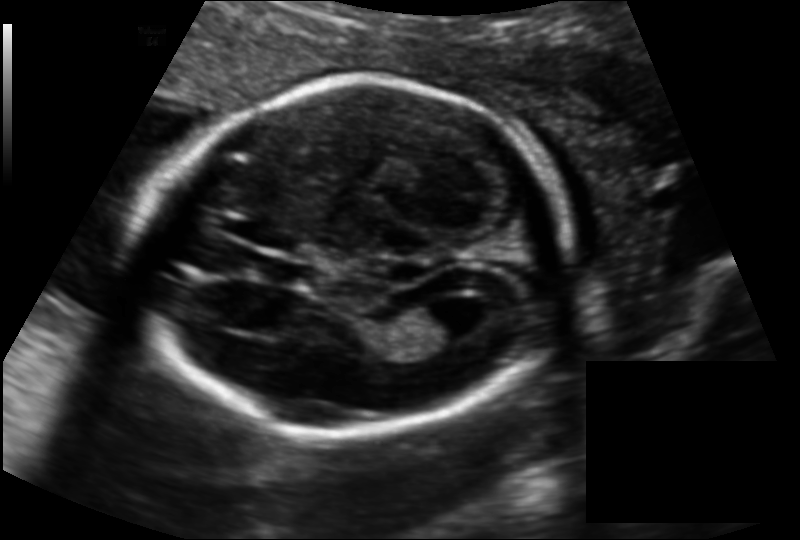
Measure the fetal head circumference shown in this ultrasound image. Image width: 107.9 mm.

Head circumference: 172.9 mm.